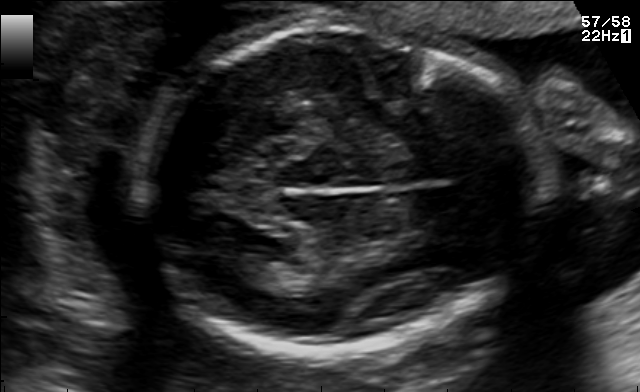
In this fetal brain, trans-thalamic plane, give bounding boxes for the head outline, cavum septum pellucidum (CSP), and lateral ventricle (LV), where visible.

Head: [141,23,541,352]